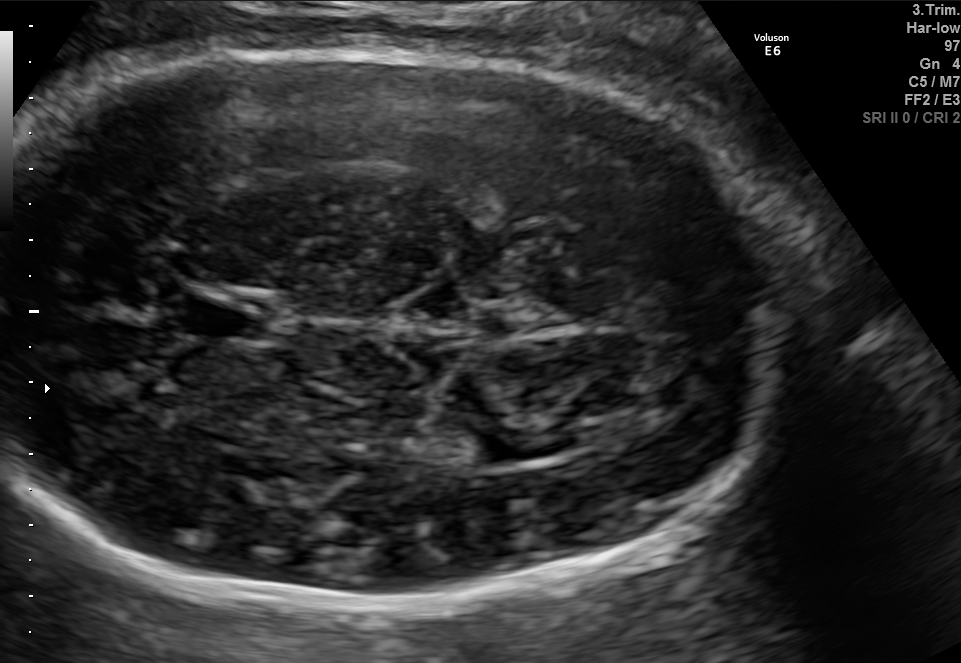
In this fetal brain, trans-thalamic plane, give the bounding box of the lateral ventricle.

[472,420,563,467]